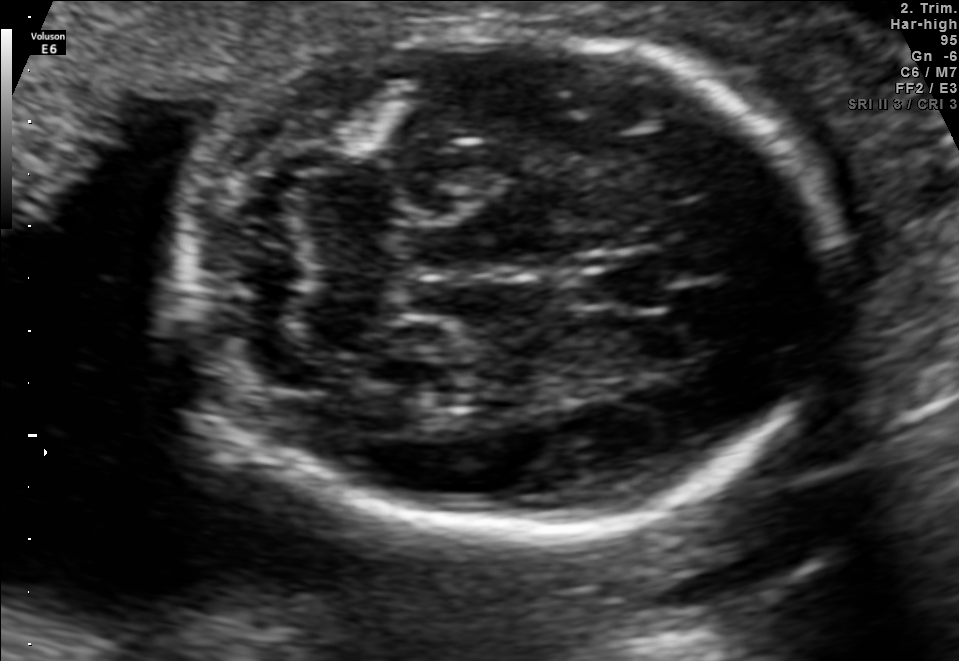
In this fetal brain, trans-cerebellum plane, give the bounding box of the fetal head.

[182,25,835,536]